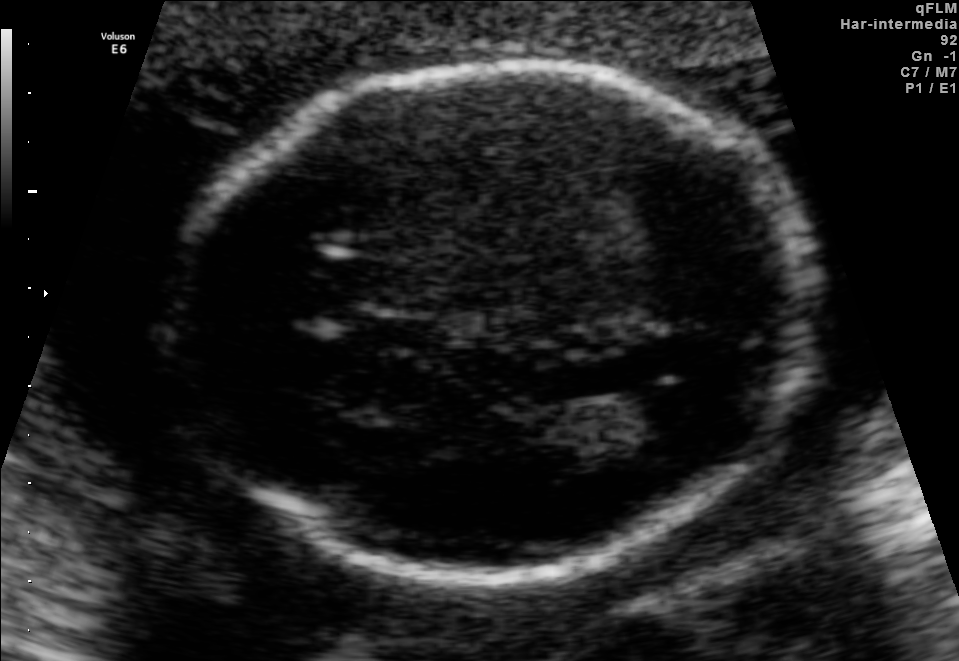
Classify this ultrasound image as one of these — fetal abdomen, fetal brain, fetal femur, fetal thorax, maternal cervix, or other. If it's fetal brain and one of the three standard brain planes (trans-thalamic, trans-cerebellum, trans-ventricular), name which.

Fetal brain (trans-ventricular plane)